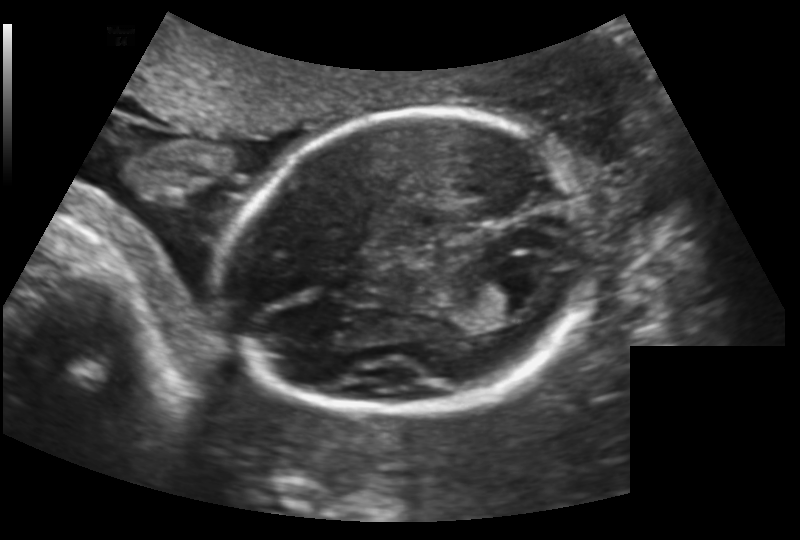
Measure the fetal head circumference shown in this ultrasound image. Image width: 127.5 mm.

Head circumference: 172.7 mm.